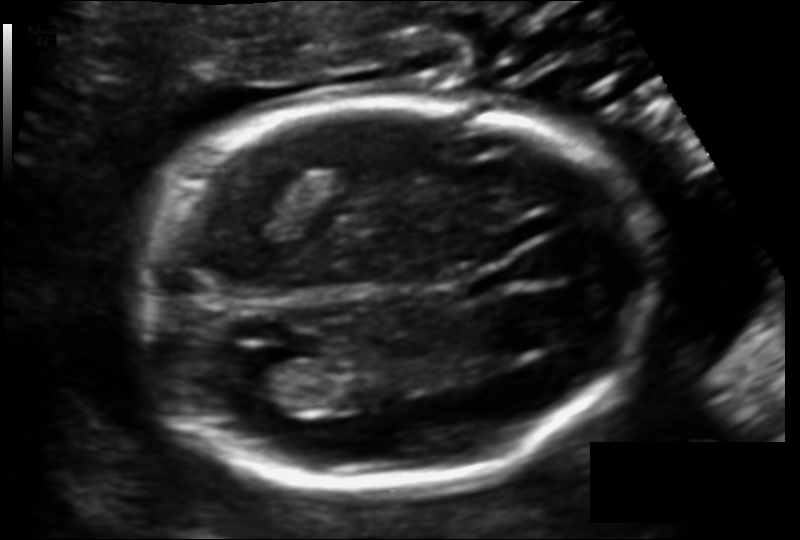
From this fetal ultrasound, estimate the head circumference (image width 97.3 mm).

Head circumference: 180.5 mm.